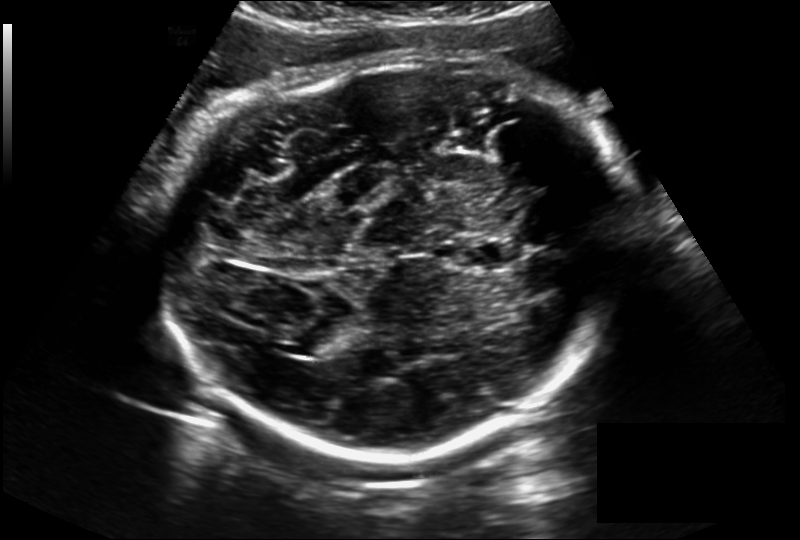
Measure the fetal head circumference shown in this ultrasound image. Image width: 182.1 mm.

Head circumference: 315.8 mm.